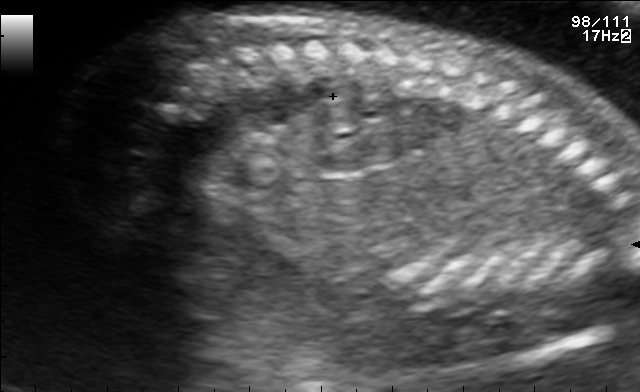
Identify the standard plane in this ultrasound image: fetal abdomen, fetal brain, fetal femur, fetal thorax, maternal cervix, or other. If it's fetal brain and one of the three standard brain planes (trans-thalamic, trans-cerebellum, trans-ventricular), name which.

Other